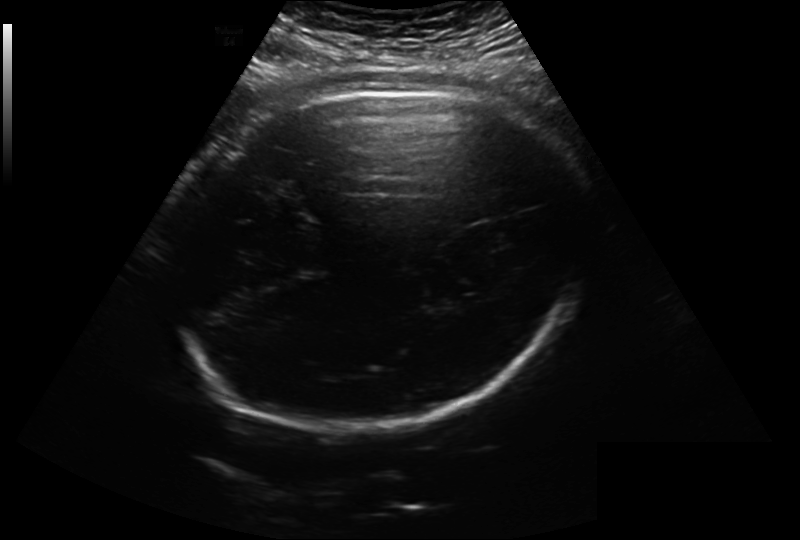
From this fetal ultrasound, estimate the head circumference (image width 223.6 mm).

Head circumference: 346.4 mm.